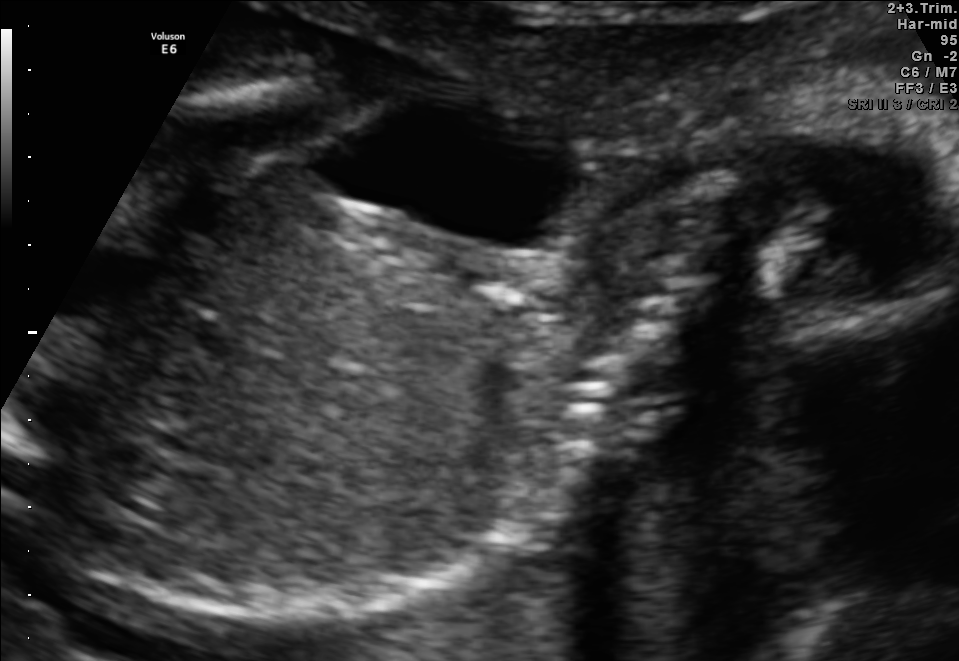
Classify this ultrasound image as one of these — fetal abdomen, fetal brain, fetal femur, fetal thorax, maternal cervix, or other. If it's fetal brain and one of the three standard brain planes (trans-thalamic, trans-cerebellum, trans-ventricular), name which.

Other